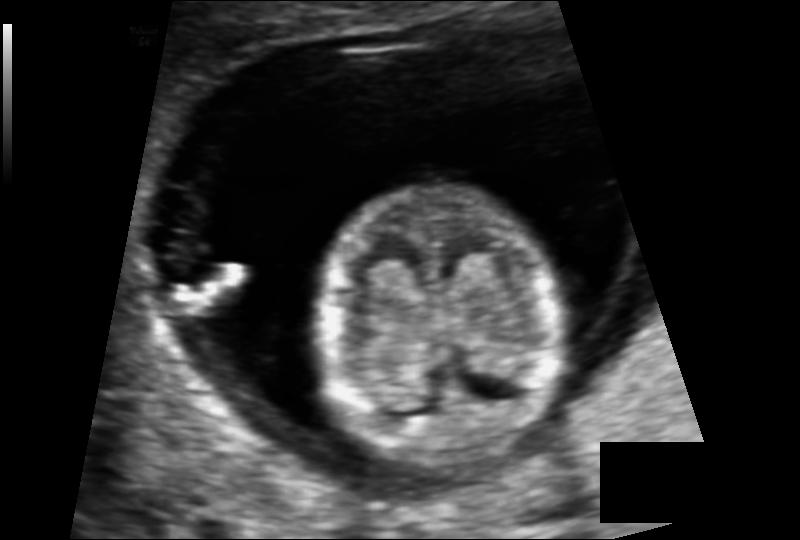
Fetal head ultrasound. Image width: 71.8 mm. Locate the fetal head.

Head: [315,185,560,470]